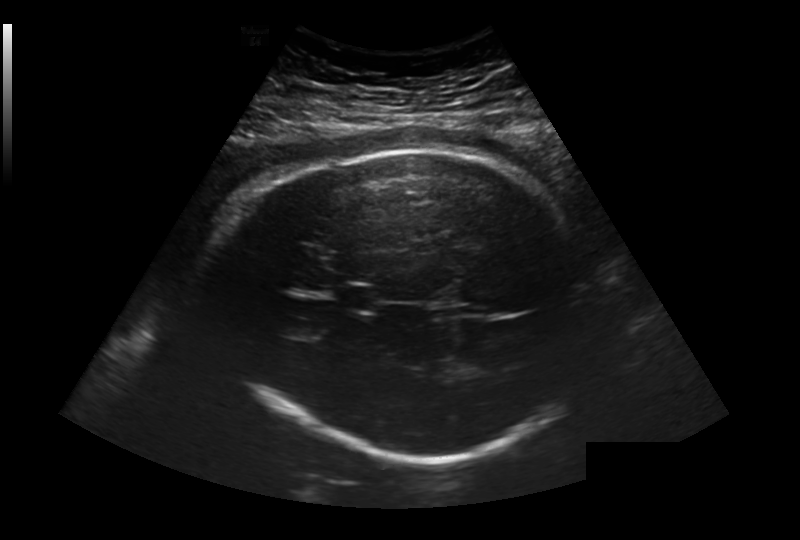
Fetal head ultrasound. Image width: 224.9 mm. Where is the fetal head?

Head bounding box: [216,149,602,458]